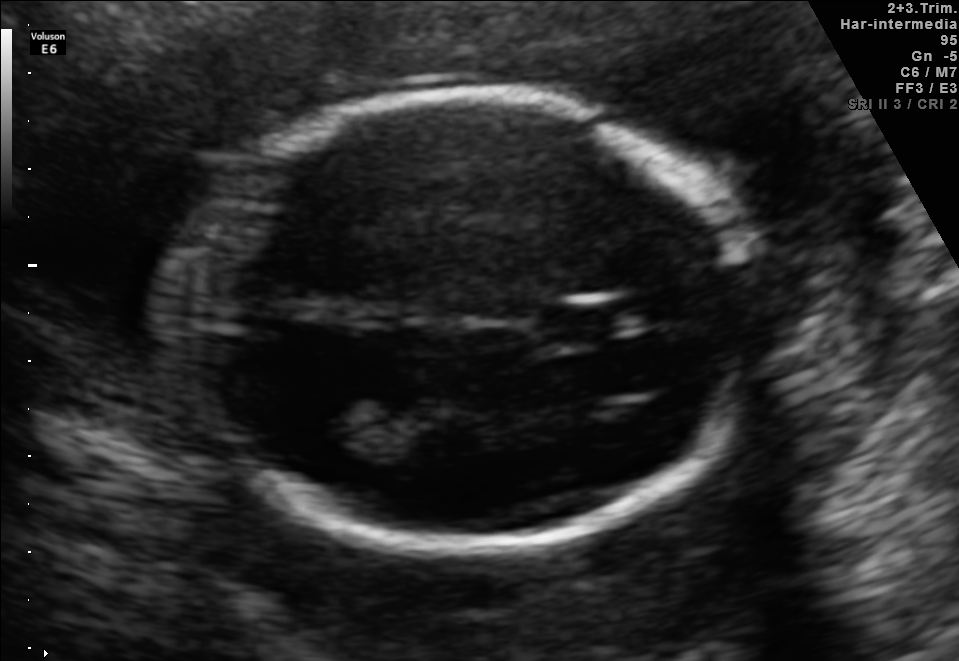
This is a 2D ultrasound frame. Does it show fetal abdomen, fetal brain, fetal femur, fetal thorax, maternal cervix, or other? If it's fetal brain and one of the three standard brain planes (trans-thalamic, trans-cerebellum, trans-ventricular), name which.

Fetal brain (trans-thalamic plane)